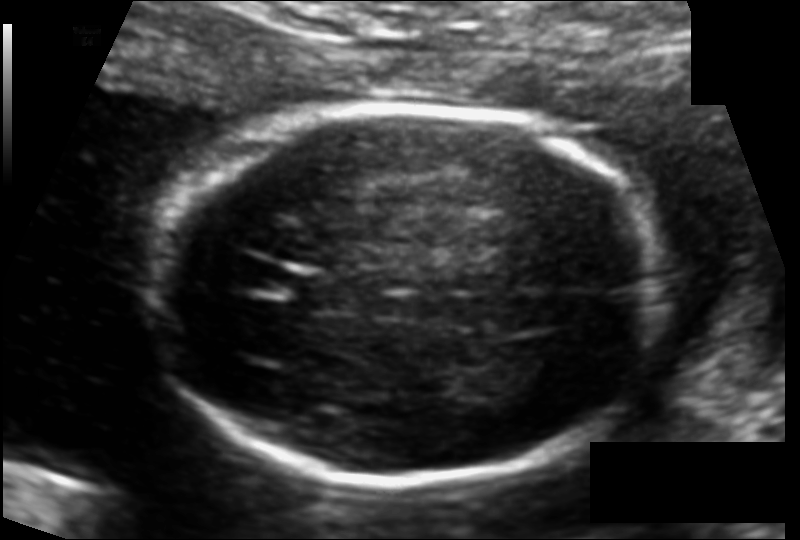
From this fetal ultrasound, estimate the head circumference (image width 92.3 mm).

Head circumference: 166.9 mm.